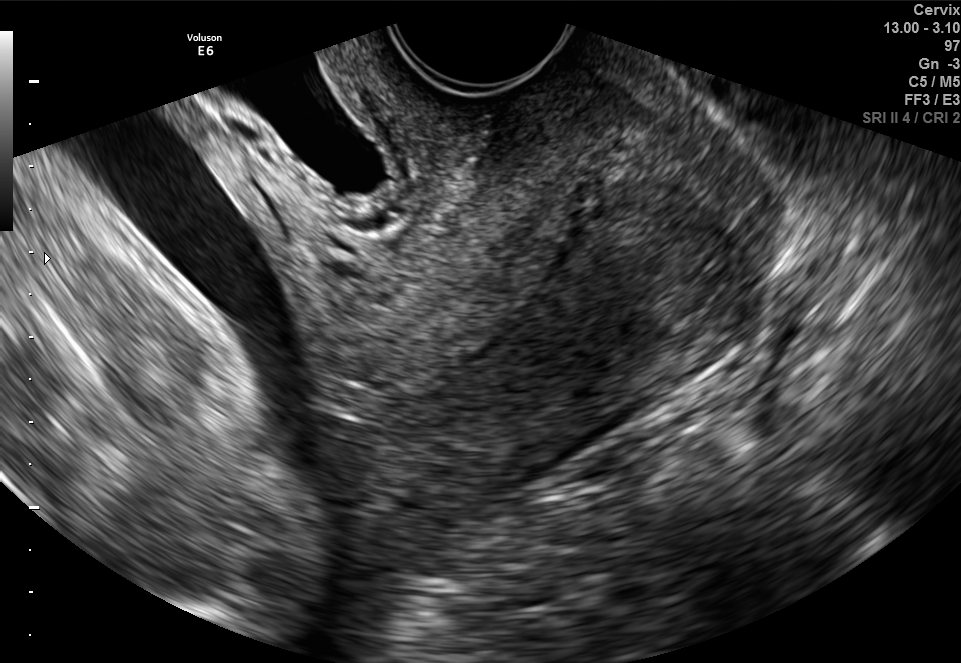
Identify the standard plane in this ultrasound image: fetal abdomen, fetal brain, fetal femur, fetal thorax, maternal cervix, or other. If it's fetal brain and one of the three standard brain planes (trans-thalamic, trans-cerebellum, trans-ventricular), name which.

Maternal cervix